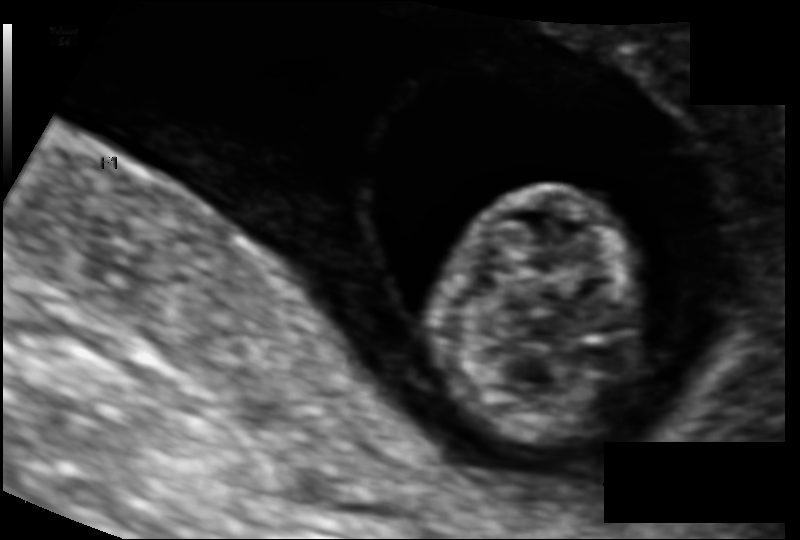
Estimate the fetal head circumference from this 2D ultrasound. Image width: 75.4 mm.

Head circumference: 70.0 mm.